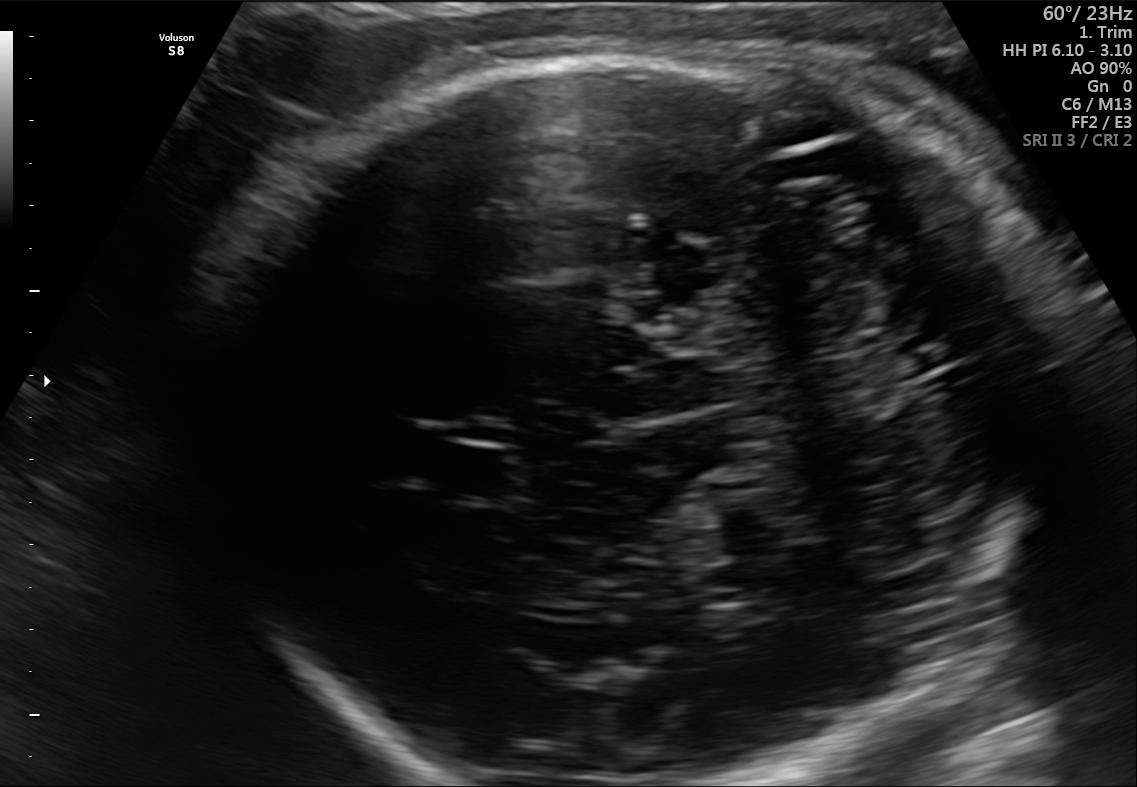
Fetal brain, trans-cerebellum plane. Locate the fetal head.

Head: [203,50,1055,785]